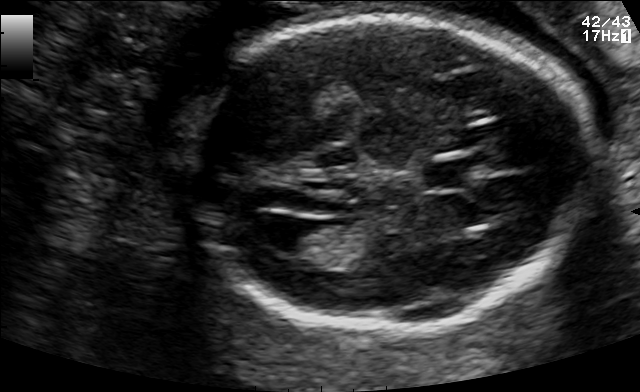
Fetal brain, trans-ventricular plane. Where is the fetal head?

Head bounding box: [173,14,605,337]